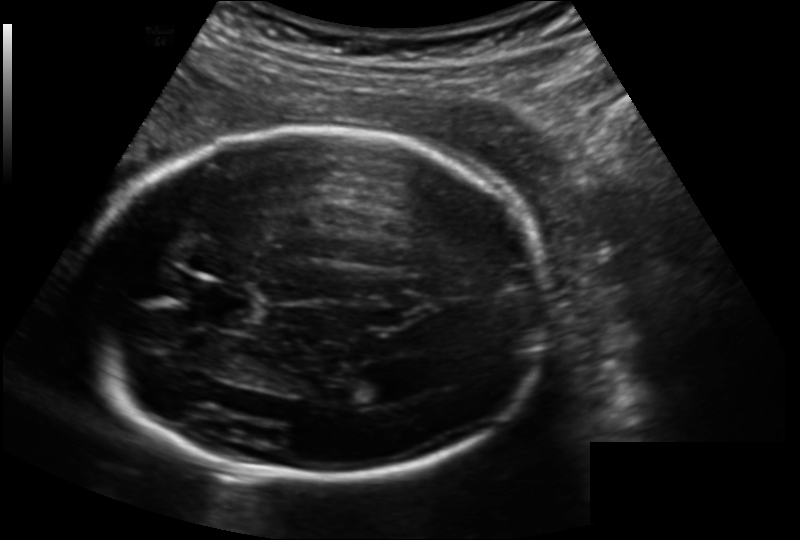
Fetal head ultrasound. Image width: 130.8 mm. Locate the fetal head and, if visible, the cavum septum pellucidum (CSP) and lateral ventricle (LV). Give bounding boxes as [x1,y1,x2,y2].

Head: [78,131,551,481]
CSP: [186,277,252,331]
Lateral ventricle: [347,367,402,410]